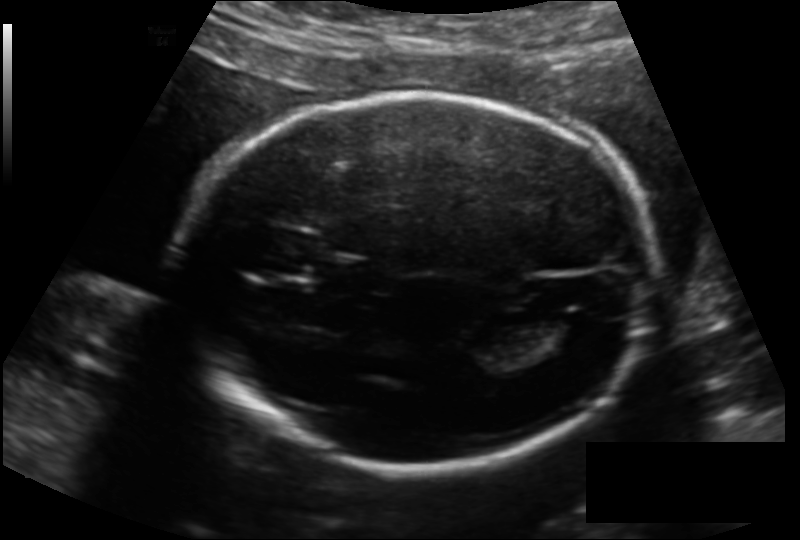
Estimate the fetal head circumference from this 2D ultrasound.

Head circumference: 208.9 mm (image width 120.8 mm).